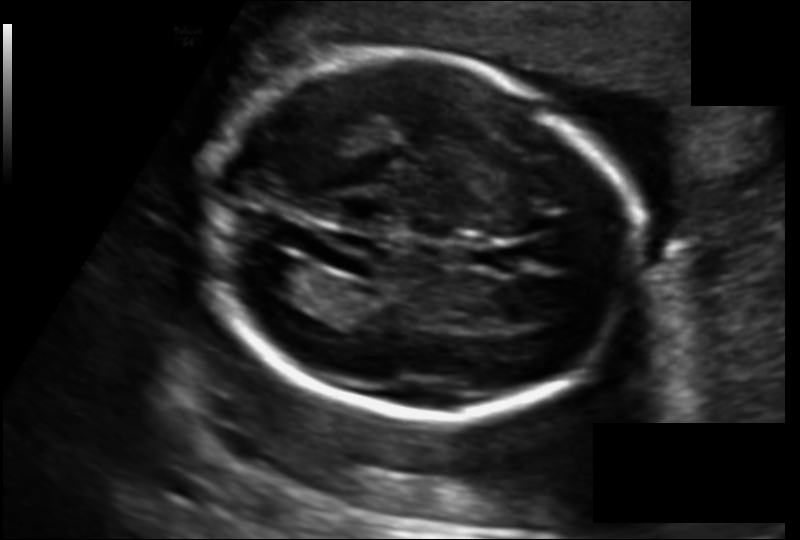
In this fetal head ultrasound, give the bounding box of the fetal head. Image width: 107.9 mm.

[203,51,632,418]